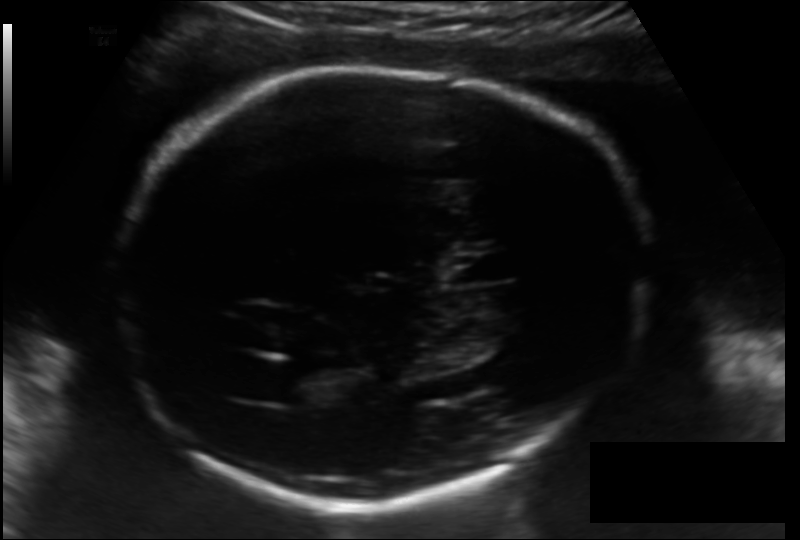
Fetal head ultrasound. Image width: 125.8 mm. Where is the fetal head?

Head bounding box: [113,64,648,504]